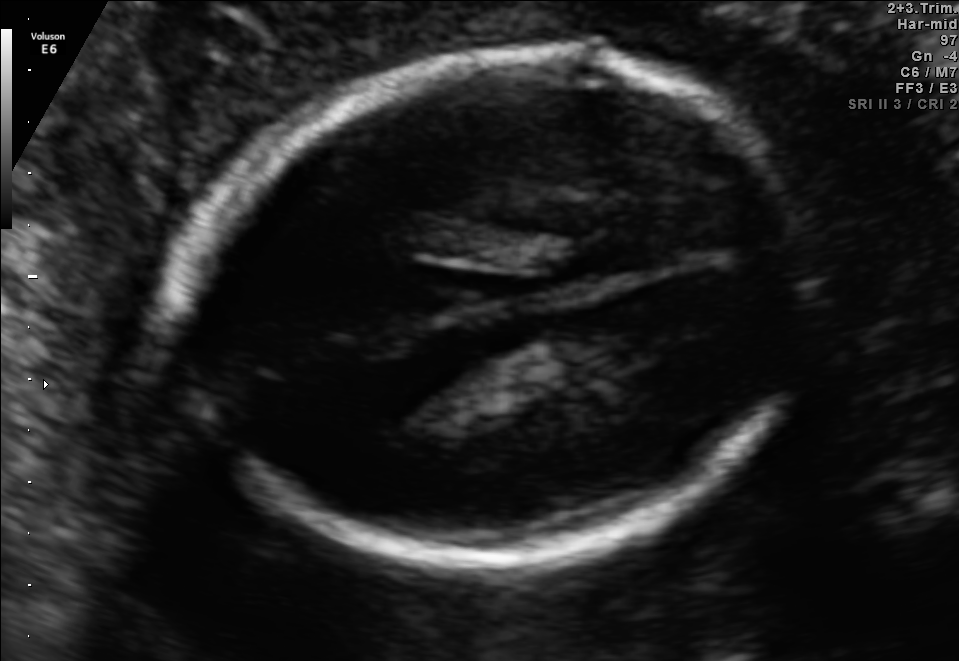
Fetal brain, trans-thalamic plane. Locate the fetal head.

Head: [183,48,814,567]